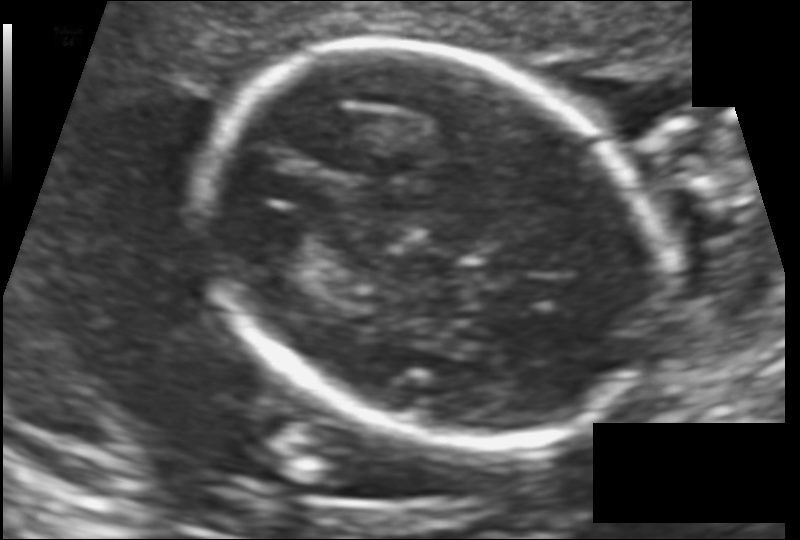
Fetal head ultrasound. Image width: 101.0 mm. Locate the fetal head.

Head: [199,46,652,442]